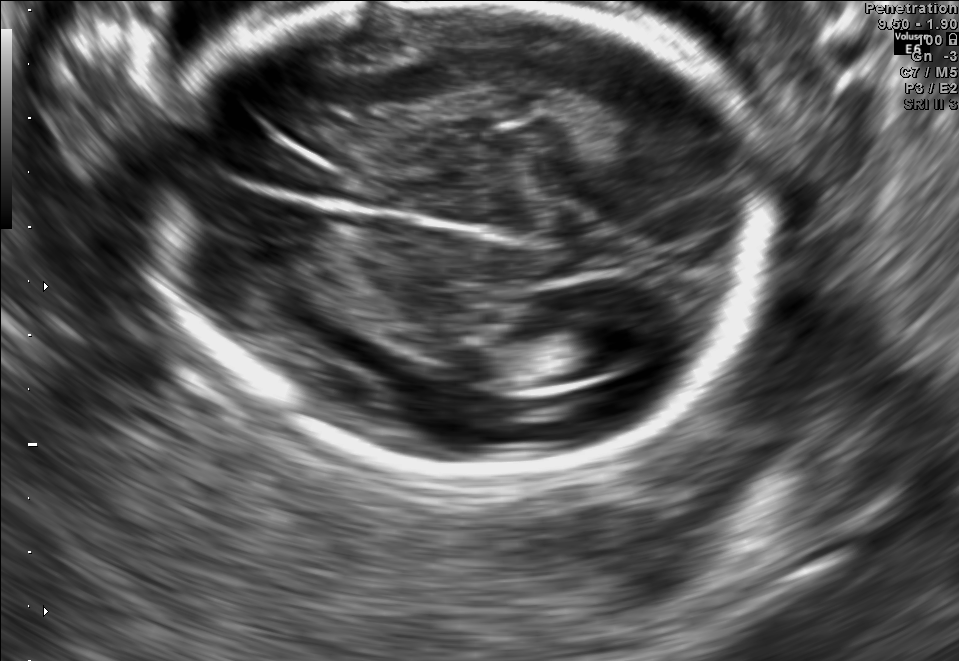
Fetal brain, trans-ventricular plane. Locate the fetal head and, if visible, the cavum septum pellucidum (CSP) and lateral ventricle (LV). Give bounding boxes as [x1,y1,x2,y2].

Head: [146,3,777,466]
Lateral ventricle: [554,306,652,382]